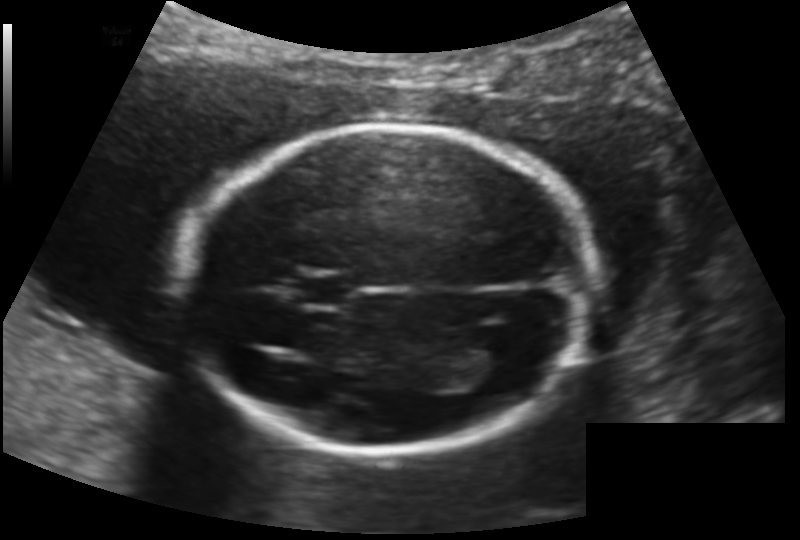
Fetal head ultrasound. Image width: 116.3 mm. Give [x1,y1,x2,y2] bounding boxes for each visible structure among: fetal head, CSP, LV.

Head: [182,125,601,451]
CSP: [297,275,349,305]
Lateral ventricle: [456,348,518,388]